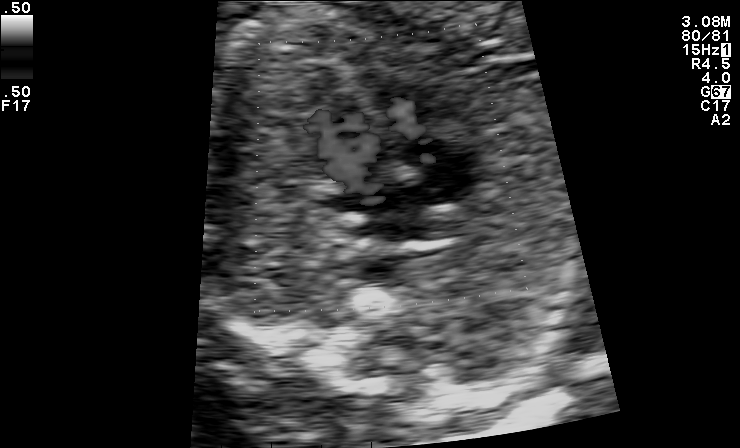
This is a 2D ultrasound frame. Does it show fetal abdomen, fetal brain, fetal femur, fetal thorax, maternal cervix, or other? If it's fetal brain and one of the three standard brain planes (trans-thalamic, trans-cerebellum, trans-ventricular), name which.

Other